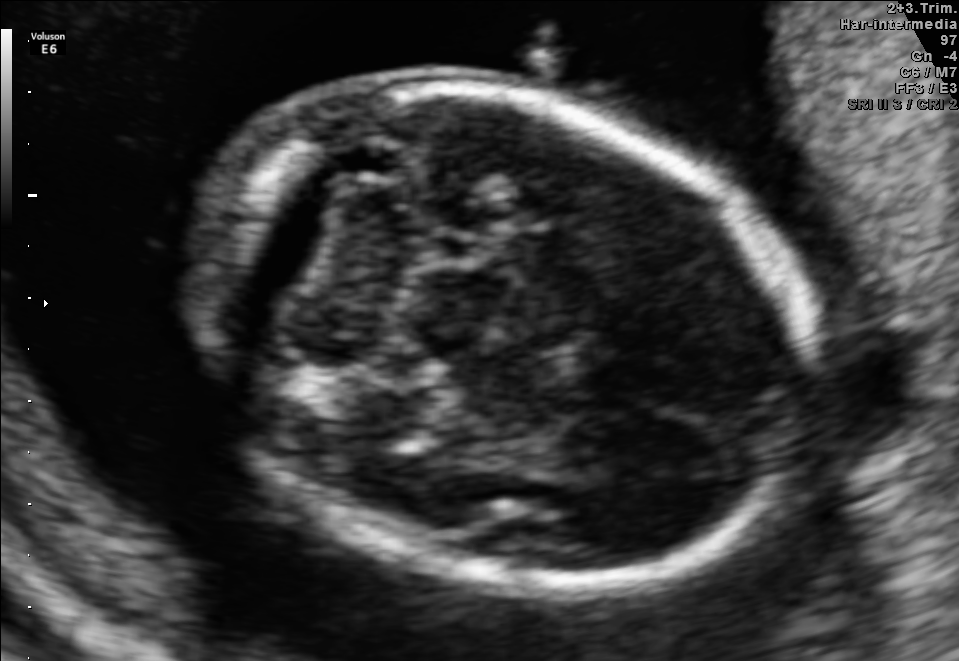
Fetal brain, trans-cerebellum plane. Where is the fetal head?

Head bounding box: [195,82,804,597]